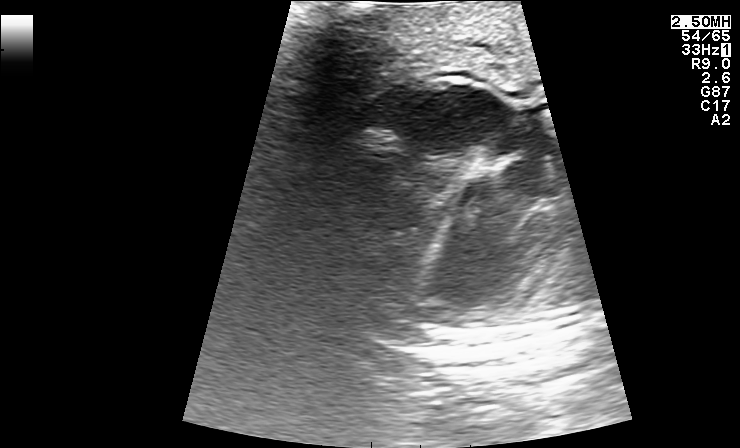
Which standard ultrasound plane is shown: fetal abdomen, fetal brain, fetal femur, fetal thorax, maternal cervix, or other? If it's fetal brain and one of the three standard brain planes (trans-thalamic, trans-cerebellum, trans-ventricular), name which.

Fetal thorax